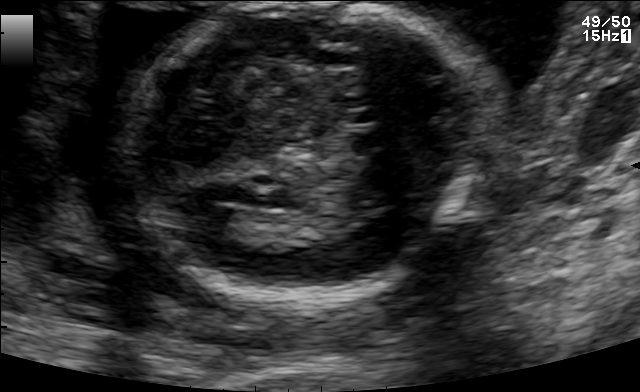
Fetal brain, trans-thalamic plane. Where is the fetal head?

Head bounding box: [133,2,467,302]